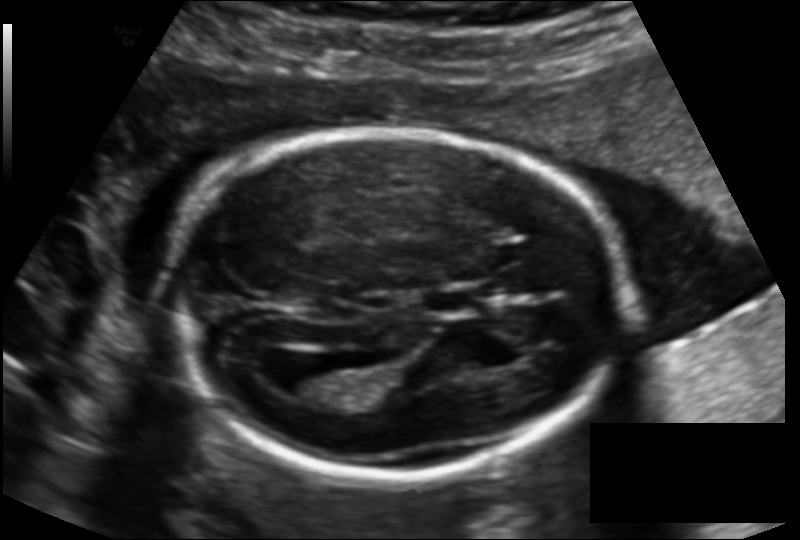
In this fetal head ultrasound, give the bounding box of the lateral ventricle. Image width: 109.0 mm.

[279,354,353,405]